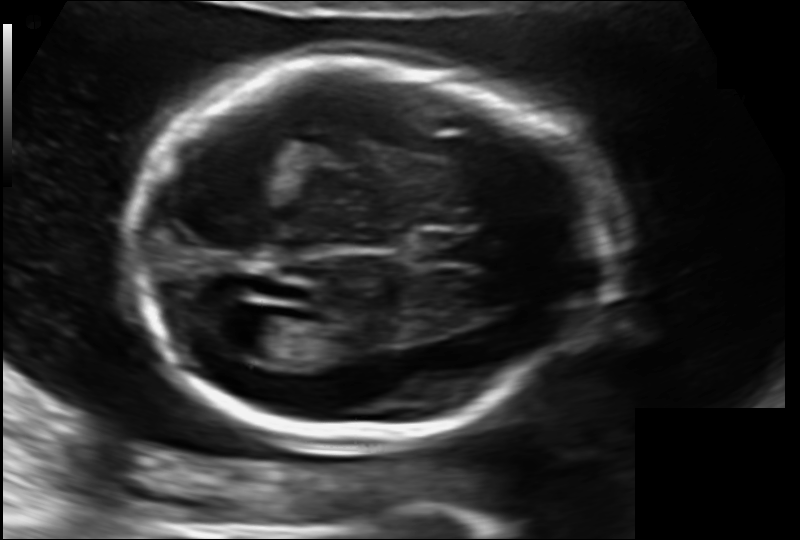
Fetal head ultrasound. Image width: 103.9 mm. Where is the fetal head?

Head bounding box: [131,60,602,440]